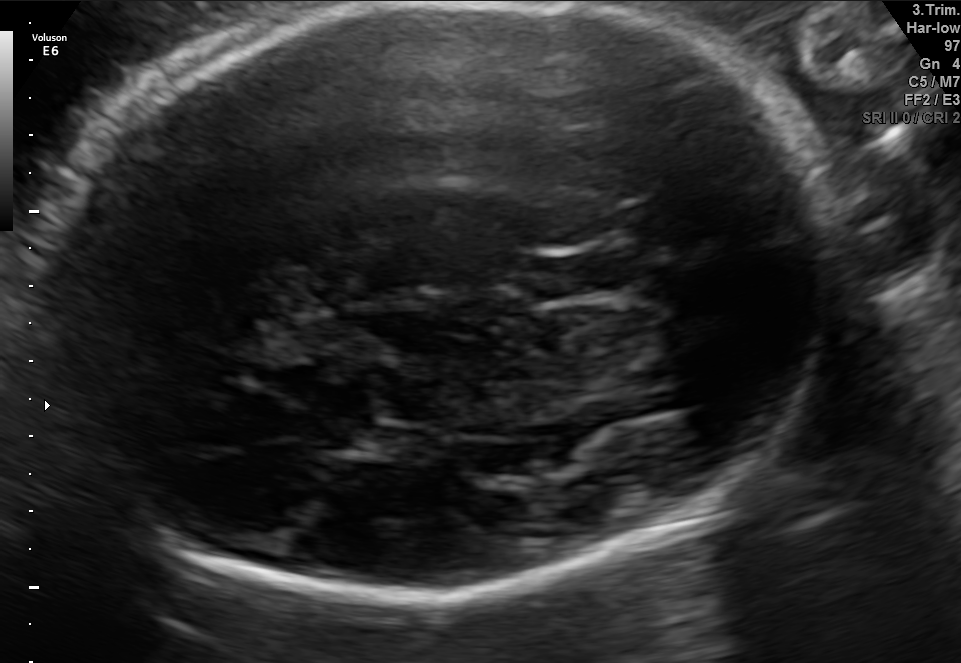
Fetal brain, trans-thalamic plane. Where is the cavum septum pellucidum?

CSP bounding box: [527,249,619,304]